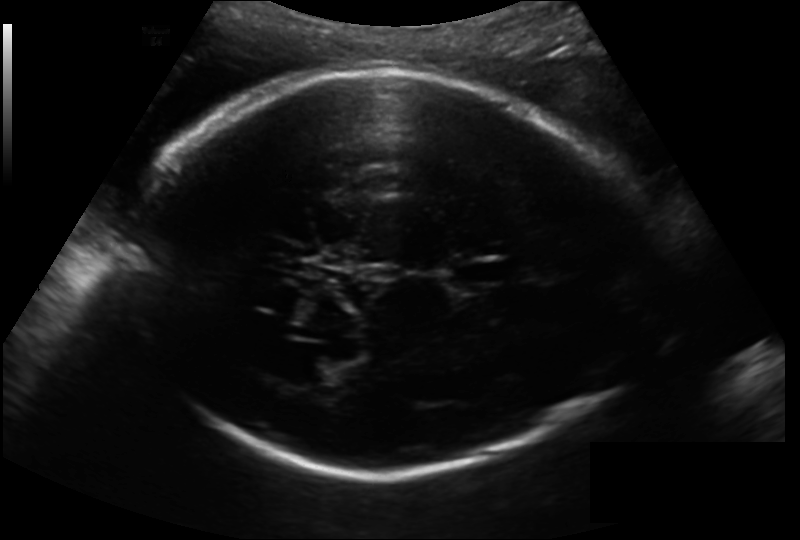
Estimate the fetal head circumference from this 2D ultrasound. Image width: 154.5 mm.

Head circumference: 280.6 mm.